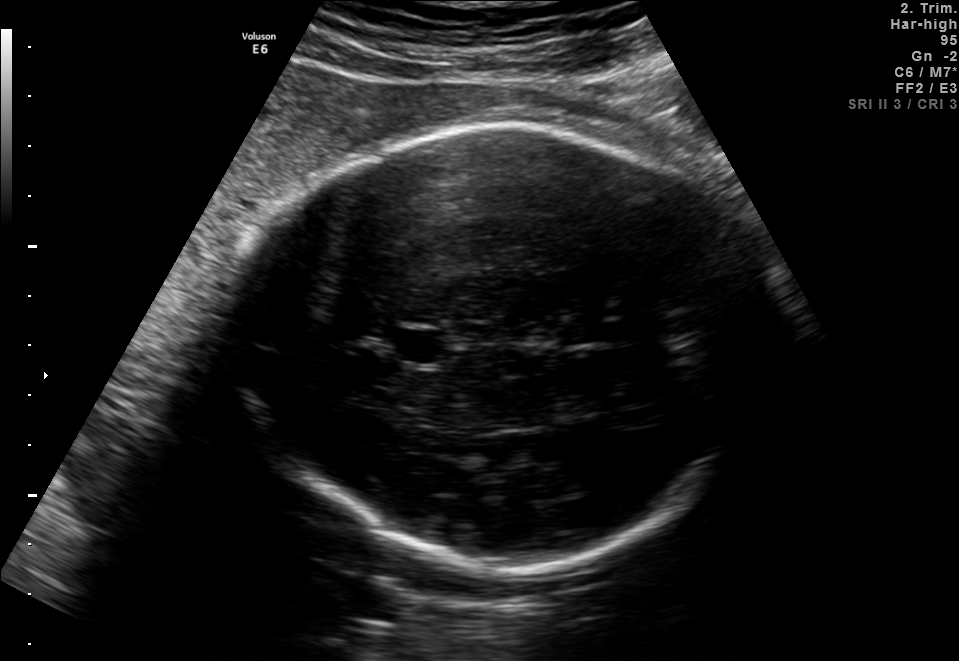
Fetal brain, trans-thalamic plane. Give [x1,y1,x2,y2] bounding boxes for each visible structure among: fetal head, CSP, LV.

Head: [227,127,760,564]
CSP: [390,328,447,366]